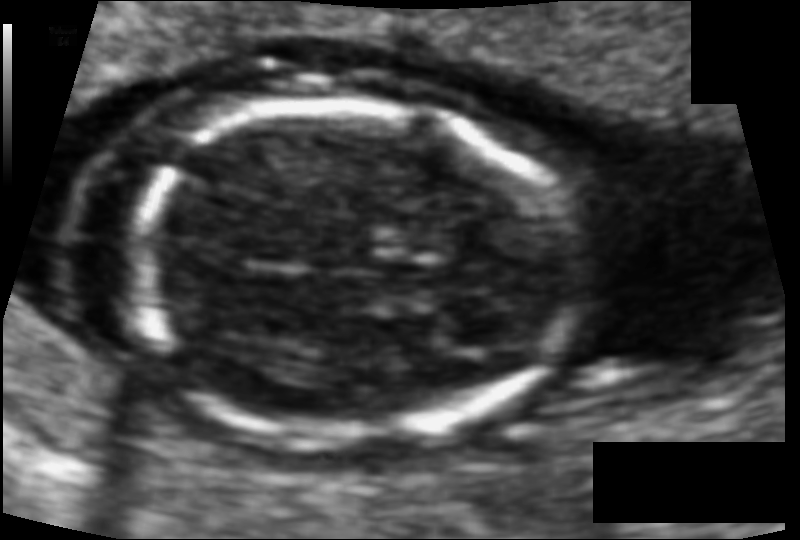
Measure the fetal head circumference shown in this ultrasound image. Image width: 65.1 mm.

Head circumference: 105.0 mm.